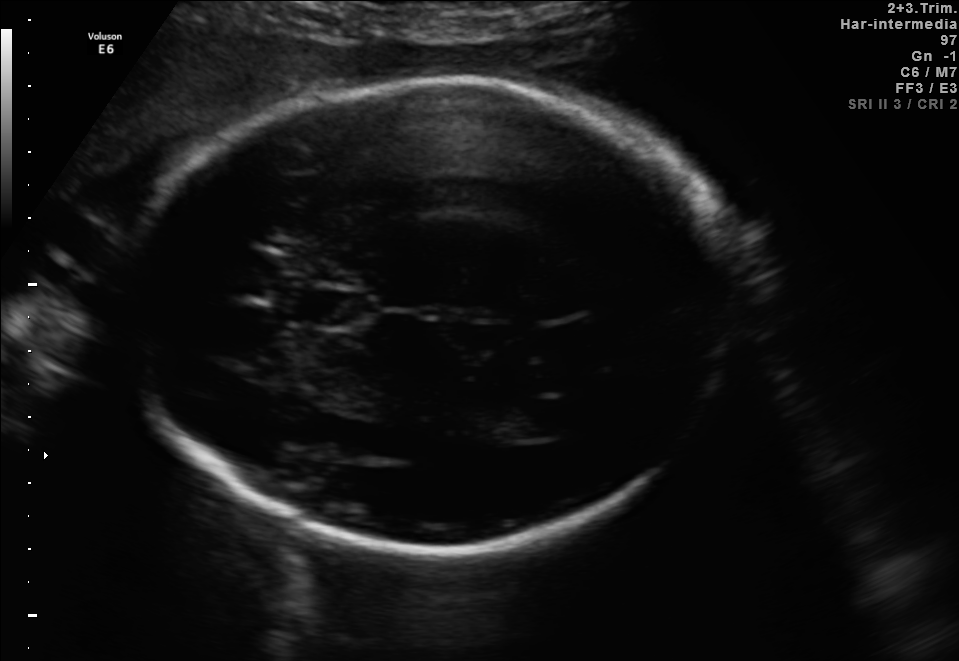
Fetal brain, trans-thalamic plane. Give [x1,y1,x2,y2] bounding boxes for each visible structure among: fetal head, CSP, LV.

Head: [123,78,734,551]
CSP: [312,290,369,327]
Lateral ventricle: [496,398,569,441]